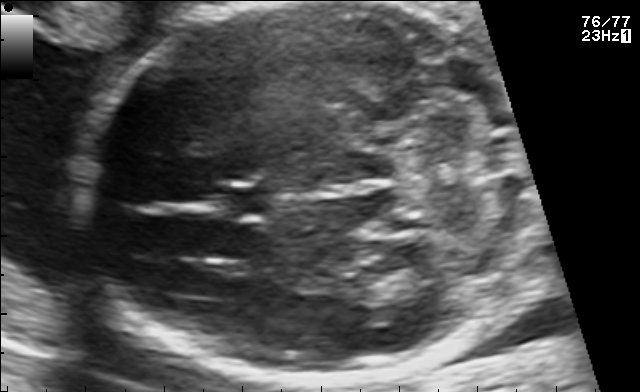
Fetal brain, trans-cerebellum plane. Give [x1,y1,x2,y2] bounding boxes for each visible structure among: fetal head, CSP, LV.

Head: [80,3,527,382]
CSP: [223,182,280,221]